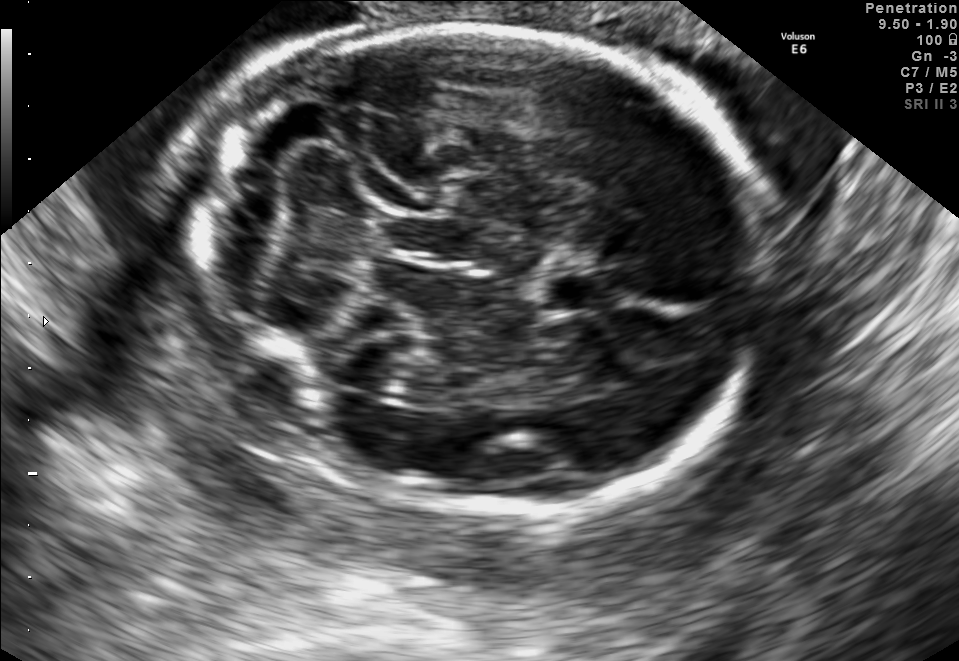
In this fetal brain, trans-cerebellum plane, give bounding boxes for the head outline, cavum septum pellucidum (CSP), and lateral ventricle (LV), where visible.

Head: [189,29,768,514]
CSP: [535,267,625,317]